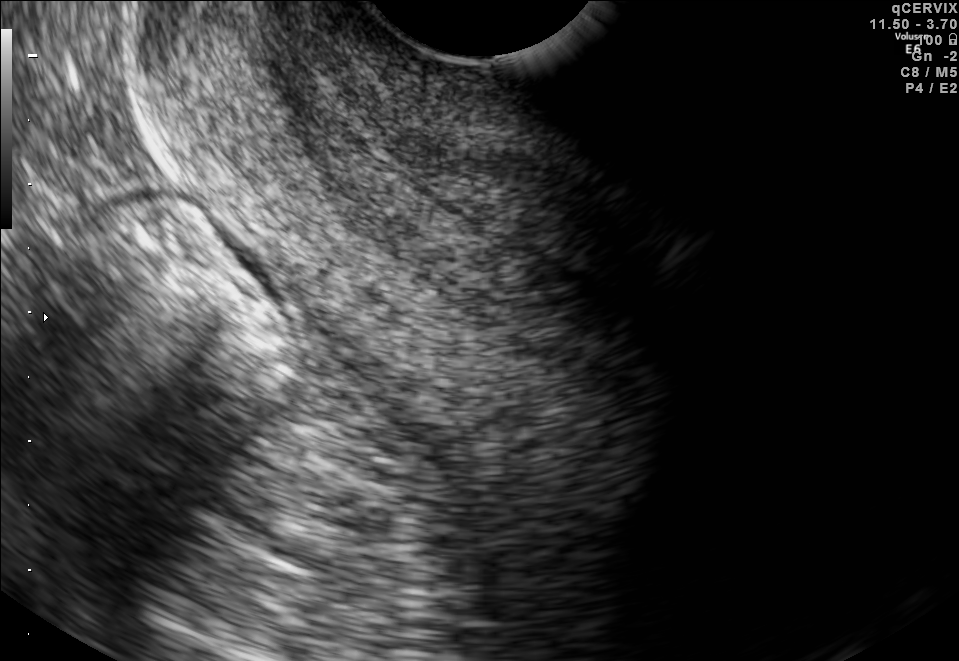
Identify the standard plane in this ultrasound image: fetal abdomen, fetal brain, fetal femur, fetal thorax, maternal cervix, or other. If it's fetal brain and one of the three standard brain planes (trans-thalamic, trans-cerebellum, trans-ventricular), name which.

Maternal cervix